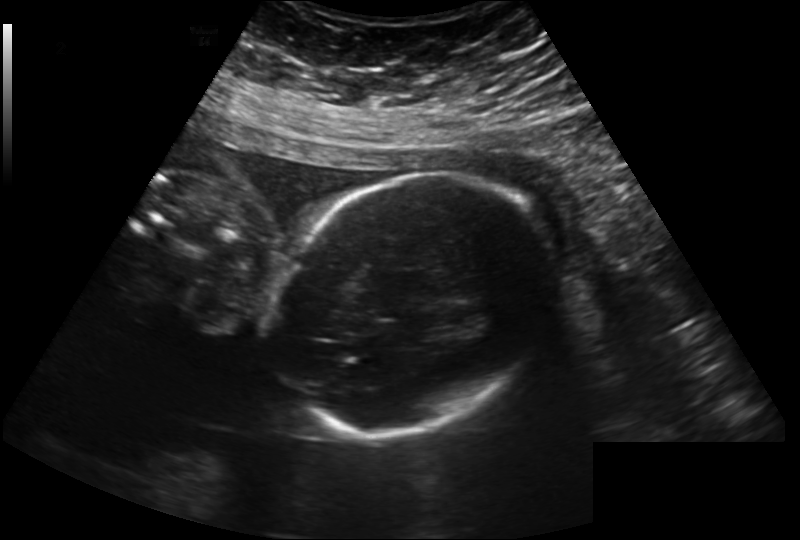
Estimate the fetal head circumference from this 2D ultrasound.

Head circumference: 193.0 mm (image width 177.4 mm).